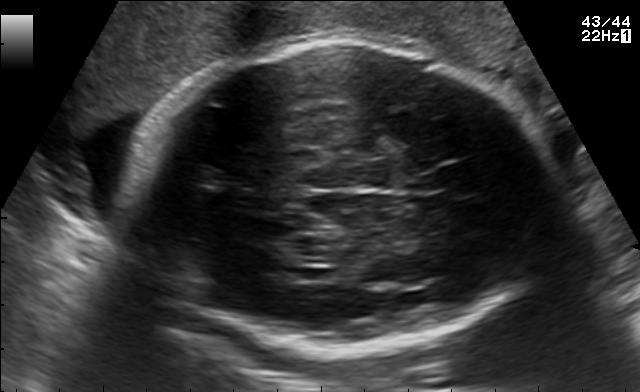
In this fetal brain, trans-thalamic plane, give the bounding box of the fetal head.

[131,43,552,357]